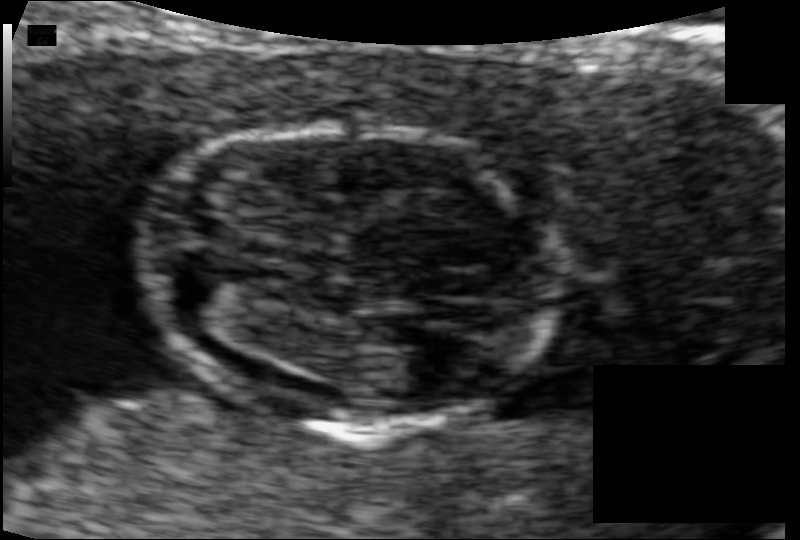
Estimate the fetal head circumference from this 2D ultrasound.

Head circumference: 77.7 mm (image width 52.6 mm).